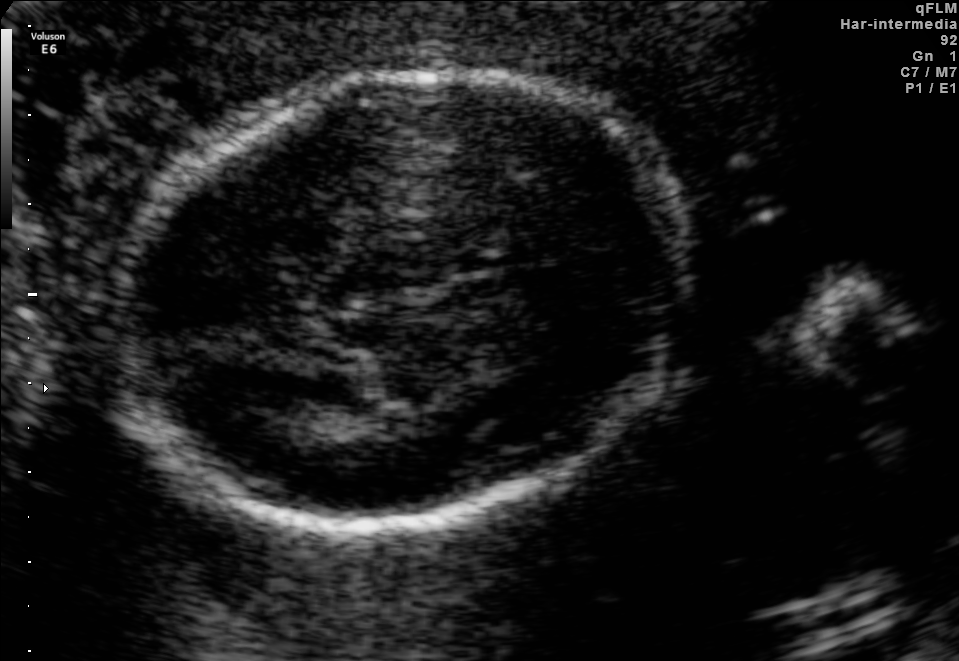
Fetal brain, trans-thalamic plane. Give [x1,y1,x2,y2] bounding boxes for each visible structure among: fetal head, CSP, LV.

Head: [119,74,688,531]